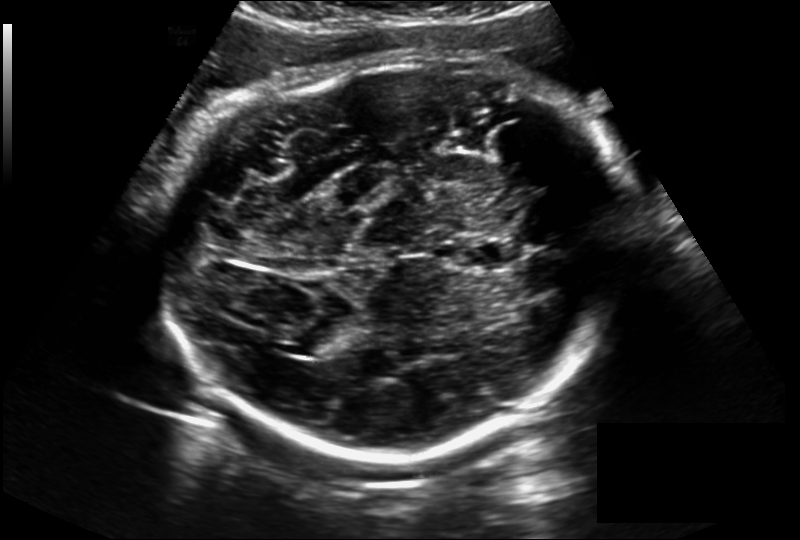
In this fetal head ultrasound, give bounding boxes for the head outline, cavum septum pellucidum (CSP), and lateral ventricle (LV), where visible. Image width: 182.1 mm.

Head: [166,55,632,459]